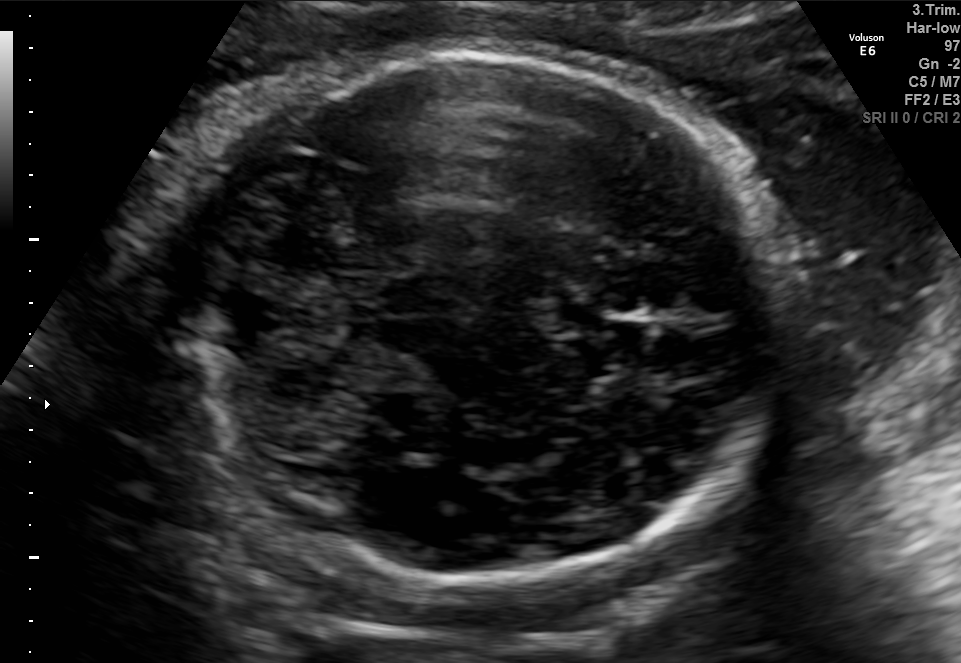
Fetal brain, trans-cerebellum plane. Give [x1,y1,x2,y2] bounding boxes for each visible structure among: fetal head, CSP, LV.

Head: [163,55,778,578]